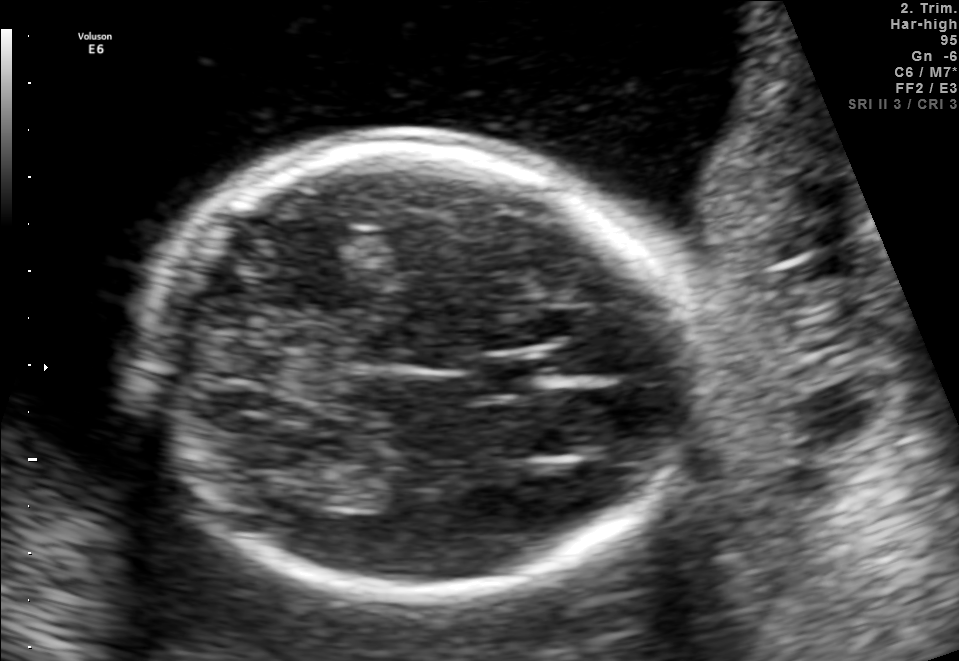
Fetal brain, trans-thalamic plane. Where is the cavum septum pellucidum?

CSP bounding box: [471,355,545,396]